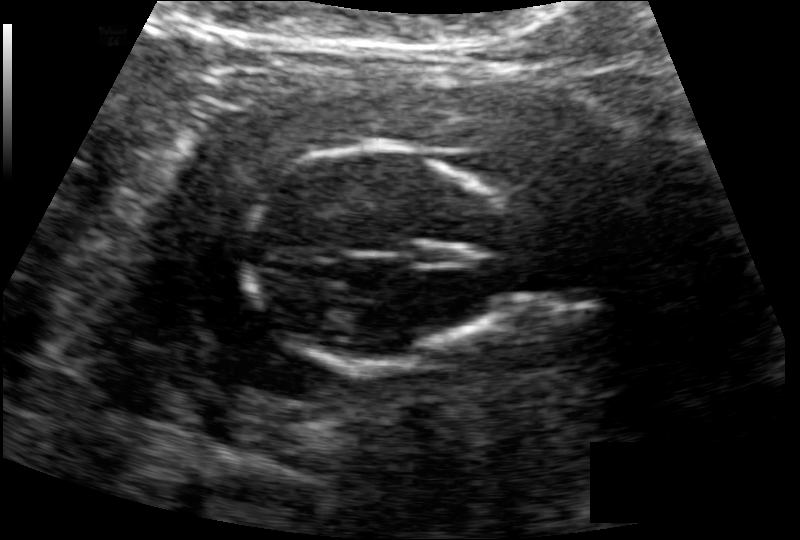
Estimate the fetal head circumference from this 2D ultrasound.

Head circumference: 100.5 mm (image width 100.6 mm).